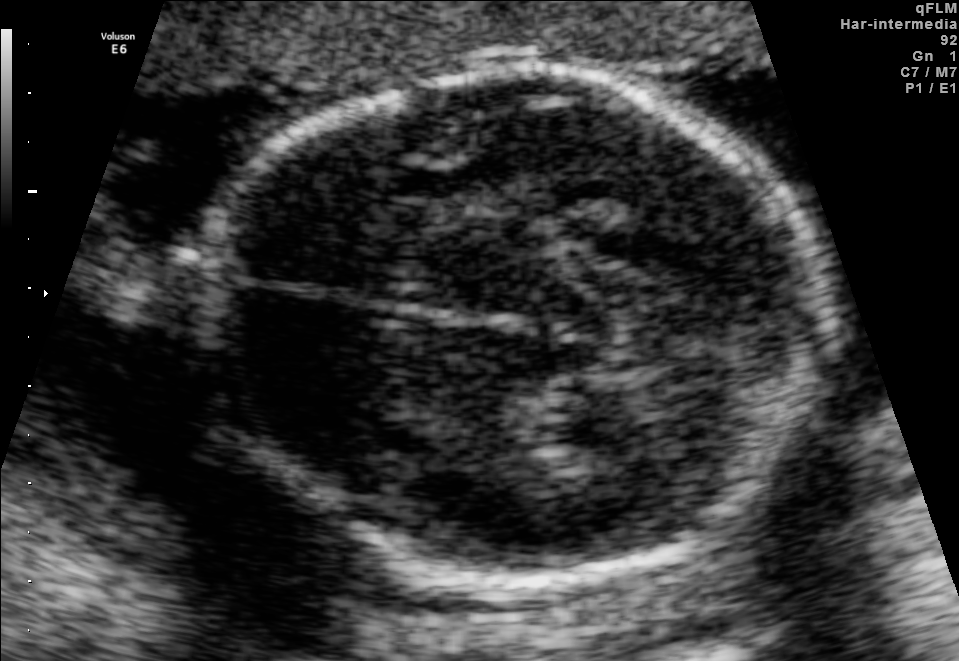
This is a 2D ultrasound frame. Does it show fetal abdomen, fetal brain, fetal femur, fetal thorax, maternal cervix, or other? If it's fetal brain and one of the three standard brain planes (trans-thalamic, trans-cerebellum, trans-ventricular), name which.

Fetal brain (trans-thalamic plane)